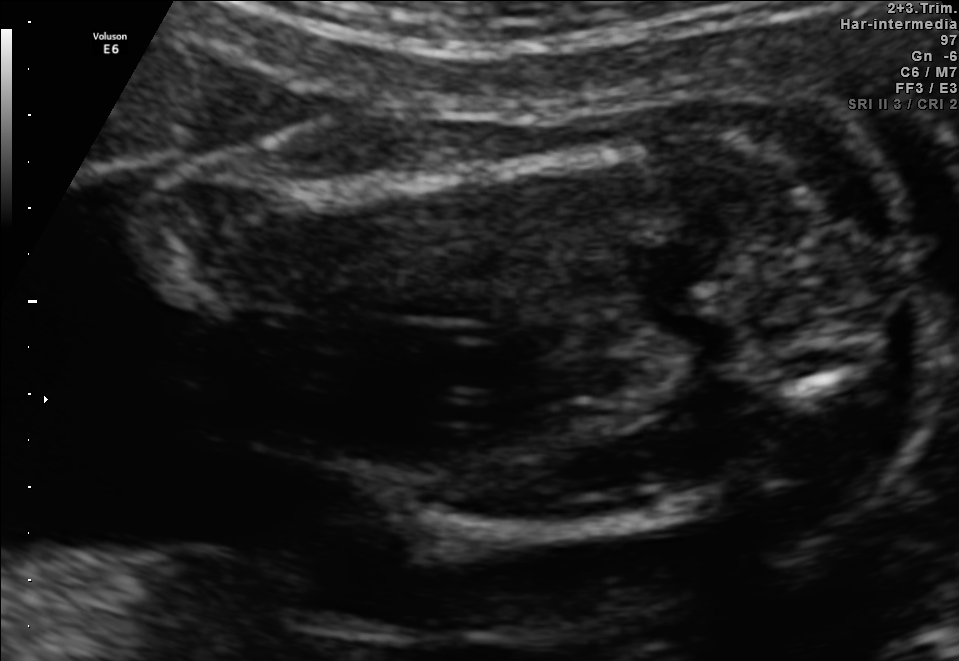
Classify this ultrasound image as one of these — fetal abdomen, fetal brain, fetal femur, fetal thorax, maternal cervix, or other. If it's fetal brain and one of the three standard brain planes (trans-thalamic, trans-cerebellum, trans-ventricular), name which.

Fetal femur